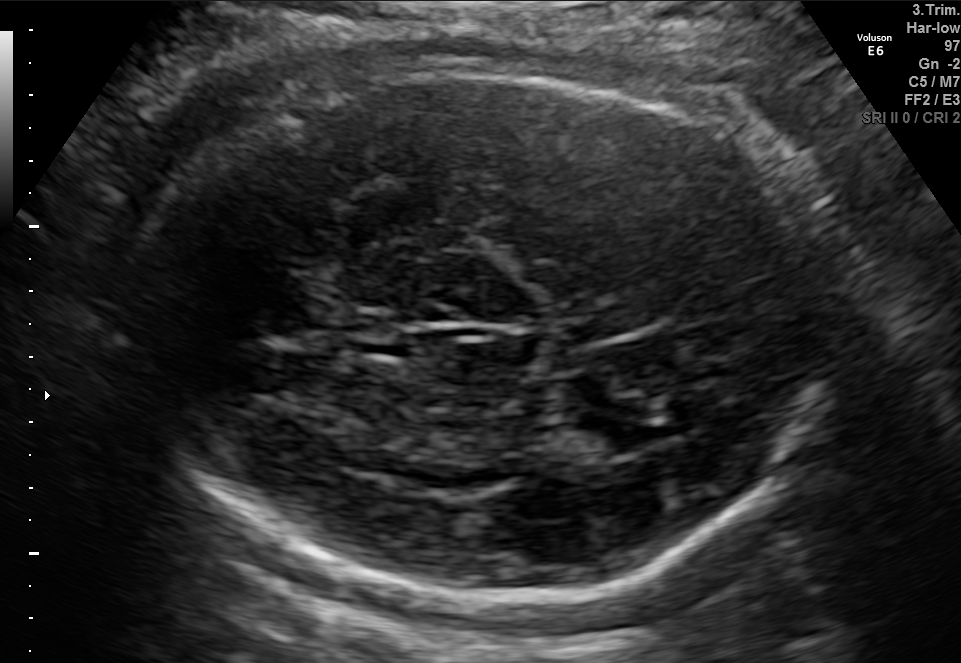
Identify the standard plane in this ultrasound image: fetal abdomen, fetal brain, fetal femur, fetal thorax, maternal cervix, or other. If it's fetal brain and one of the three standard brain planes (trans-thalamic, trans-cerebellum, trans-ventricular), name which.

Fetal brain (trans-thalamic plane)